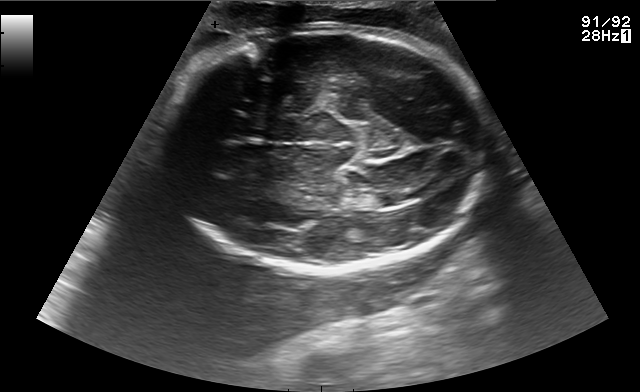
Identify the standard plane in this ultrasound image: fetal abdomen, fetal brain, fetal femur, fetal thorax, maternal cervix, or other. If it's fetal brain and one of the three standard brain planes (trans-thalamic, trans-cerebellum, trans-ventricular), name which.

Fetal brain (trans-thalamic plane)